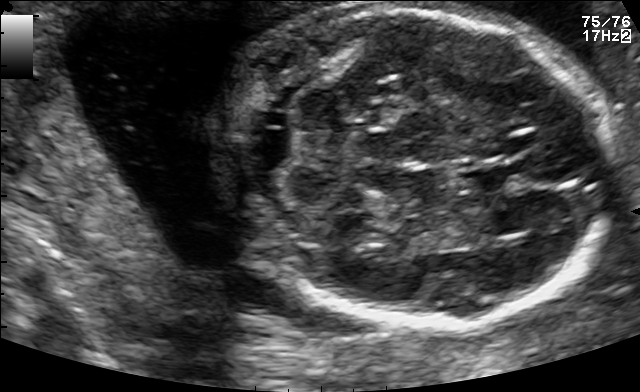
In this fetal brain, trans-cerebellum plane, give bounding boxes for the head outline, cavum septum pellucidum (CSP), and lateral ventricle (LV), where visible.

Head: [219,5,617,328]